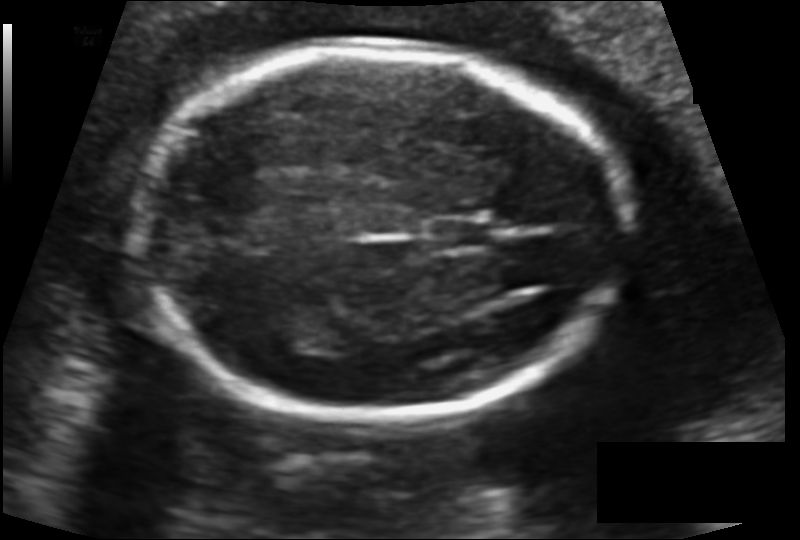
From this fetal ultrasound, estimate the head circumference (image width 98.1 mm).

Head circumference: 171.8 mm.